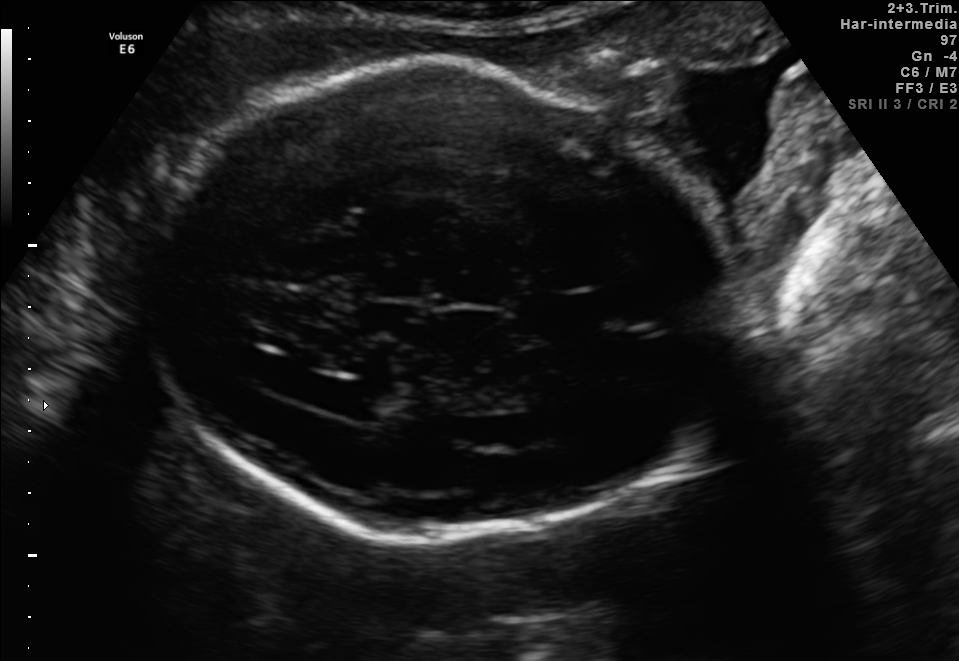
Fetal brain, trans-ventricular plane. Give [x1,y1,x2,y2] bounding boxes for each visible structure among: fetal head, CSP, LV.

Head: [125,53,758,554]
Lateral ventricle: [302,370,400,426]